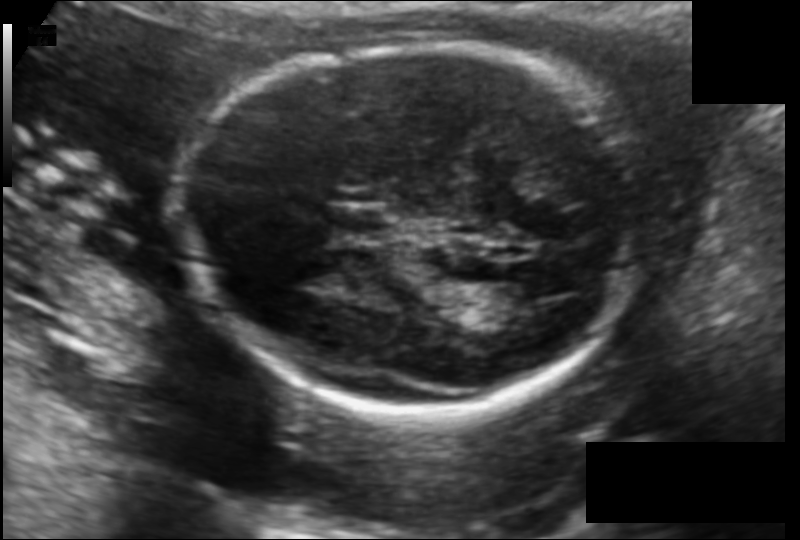
In this fetal head ultrasound, give the bounding box of the cavum septum pellucidum. Image width: 98.5 mm.

[331,207,387,241]